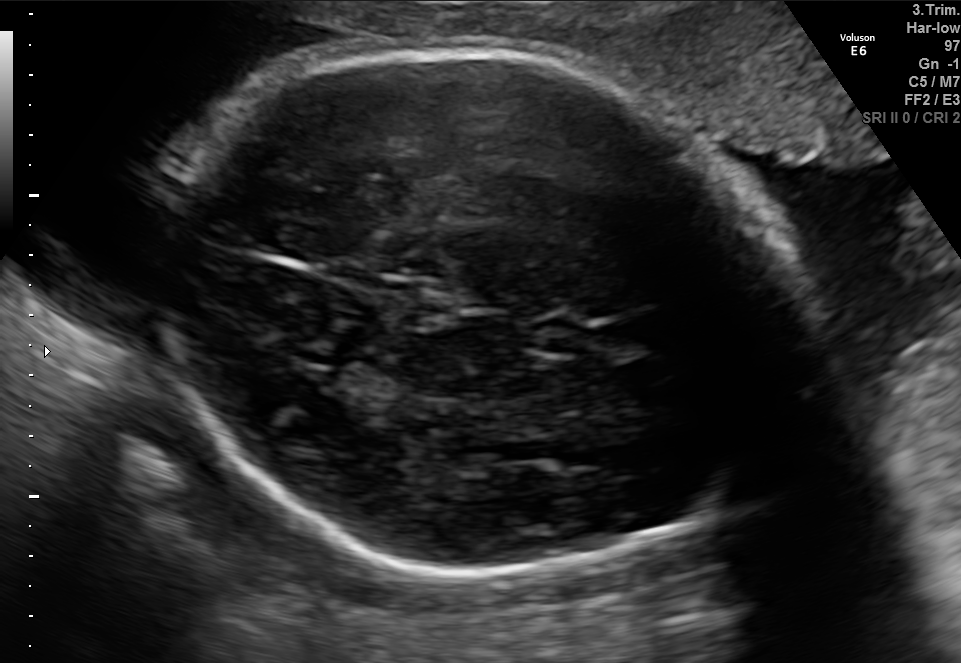
Fetal brain, trans-thalamic plane. Give [x1,y1,x2,y2] bounding boxes for each visible structure among: fetal head, CSP, LV.

Head: [153,49,804,578]